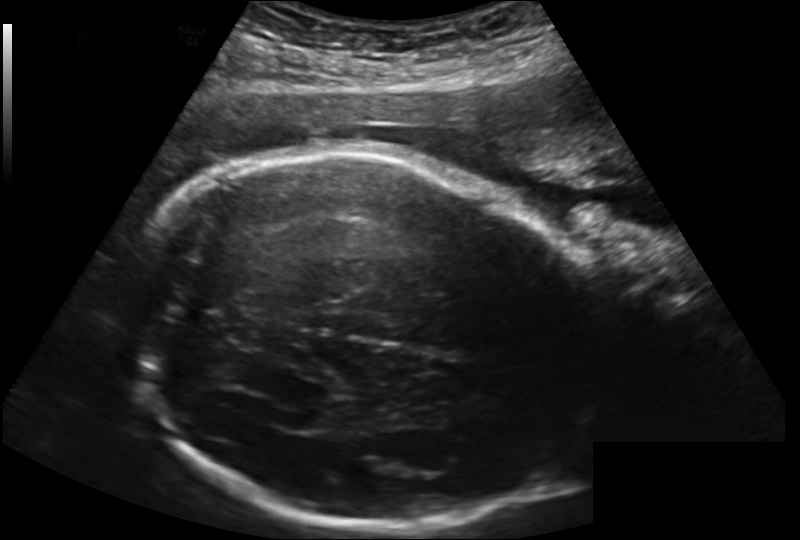
Estimate the fetal head circumference from this 2D ultrasound. Image width: 161.7 mm.

Head circumference: 278.4 mm.